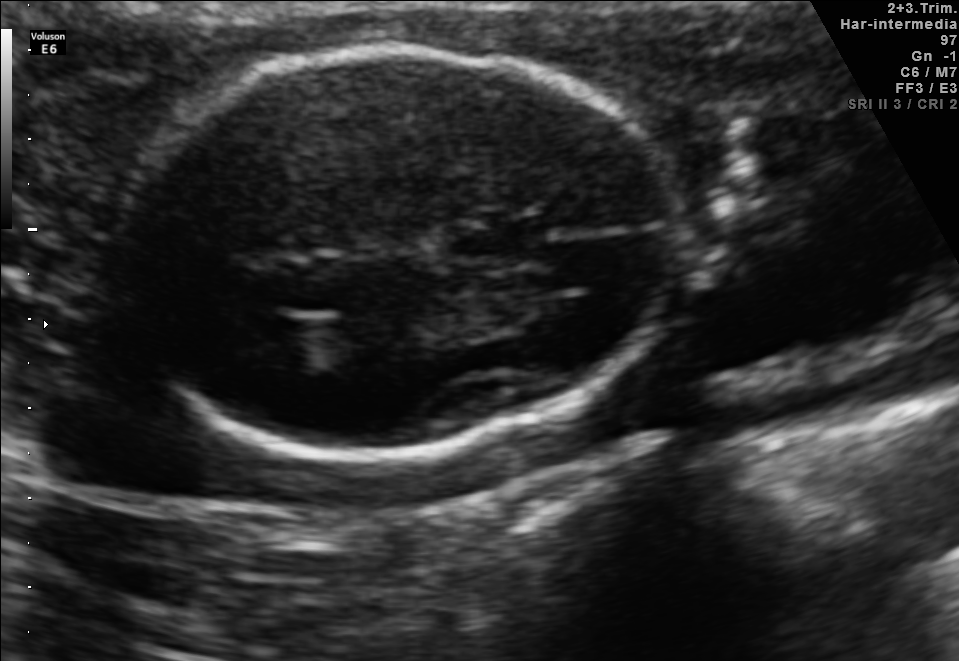
Fetal brain, trans-thalamic plane. Locate the lateral ventricle.

Lateral ventricle: [228,304,330,369]